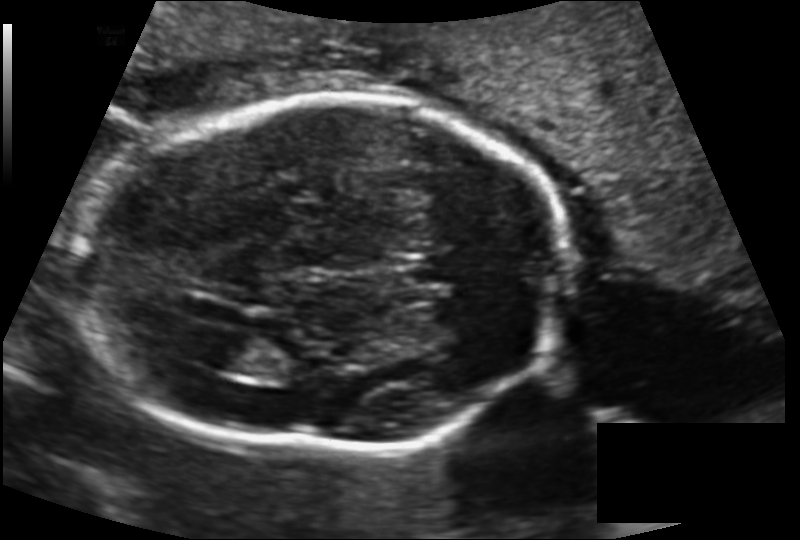
What is the fetal head circumference? Image width is 114.0 mm.

194.6 mm